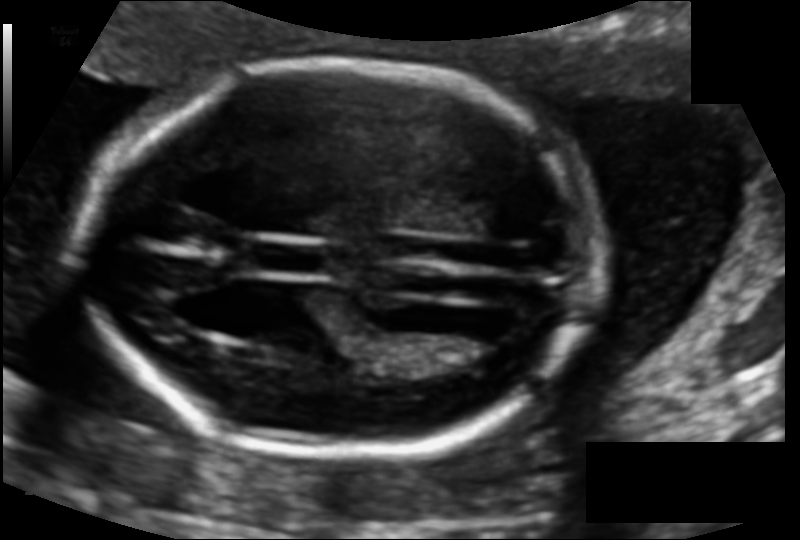
Fetal head ultrasound. Image width: 88.3 mm. Locate the fetal head.

Head: [78,60,591,453]